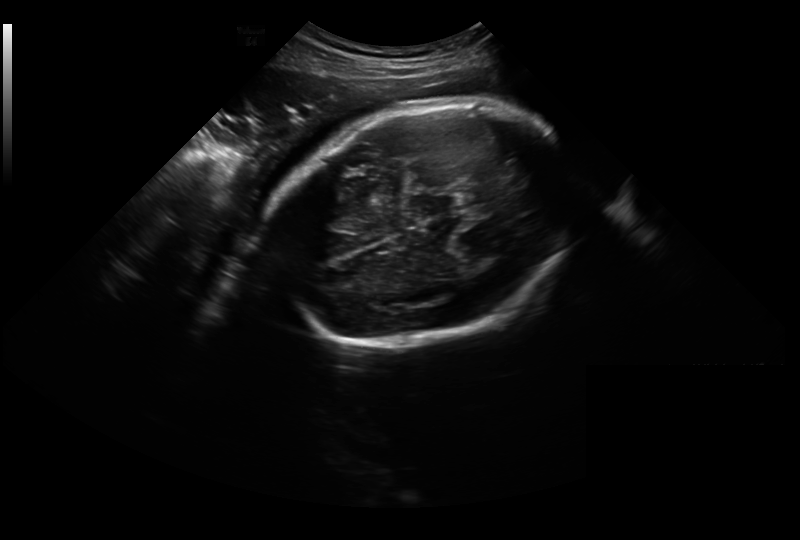
In this fetal head ultrasound, give bounding boxes for the head outline, cavum septum pellucidum (CSP), and lateral ventricle (LV), where visible. Image width: 261.1 mm.

Head: [269,102,573,346]